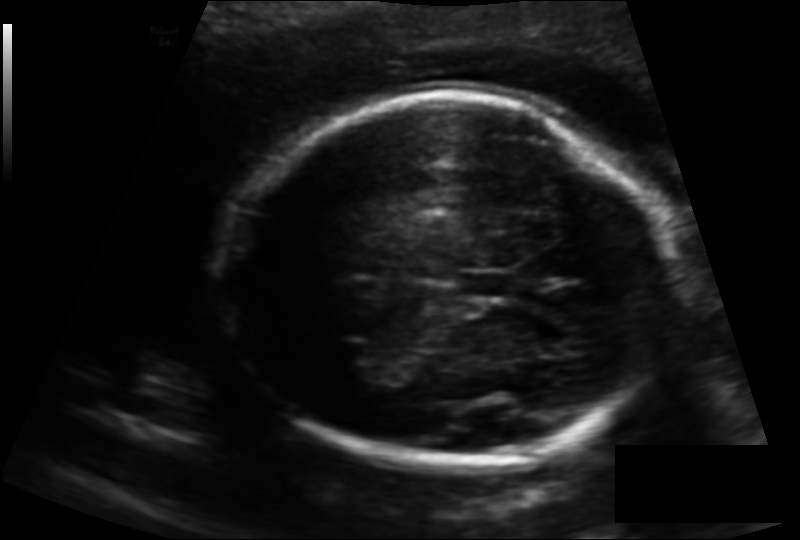
Fetal head ultrasound. Image width: 112.7 mm. Where is the lateral ventricle?

Lateral ventricle bounding box: [325,340,387,383]